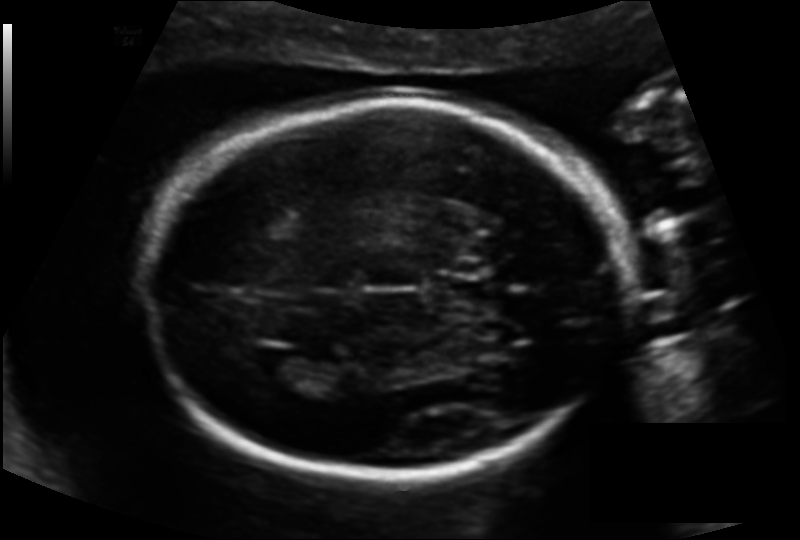
In this fetal head ultrasound, give bounding boxes for the head outline, cavum septum pellucidum (CSP), and lateral ventricle (LV), where visible. Image width: 107.7 mm.

Head: [143,101,631,476]
Lateral ventricle: [241,338,315,392]